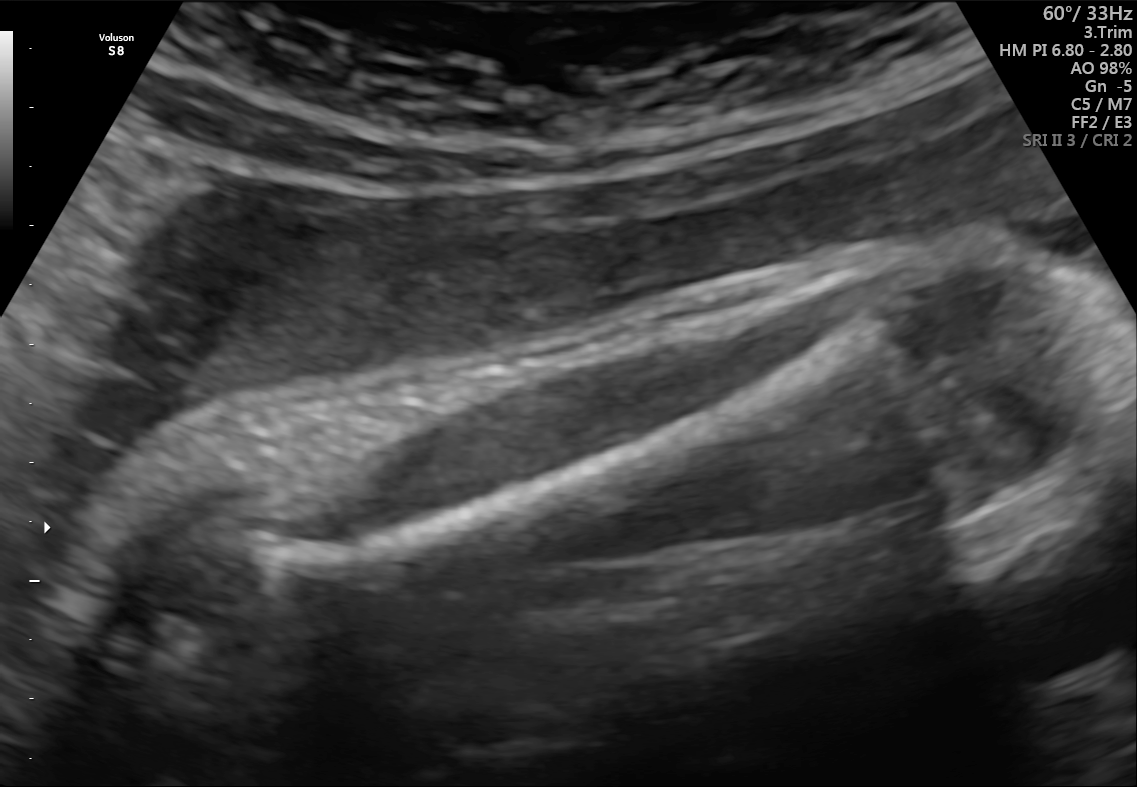
Identify the standard plane in this ultrasound image: fetal abdomen, fetal brain, fetal femur, fetal thorax, maternal cervix, or other. If it's fetal brain and one of the three standard brain planes (trans-thalamic, trans-cerebellum, trans-ventricular), name which.

Fetal femur